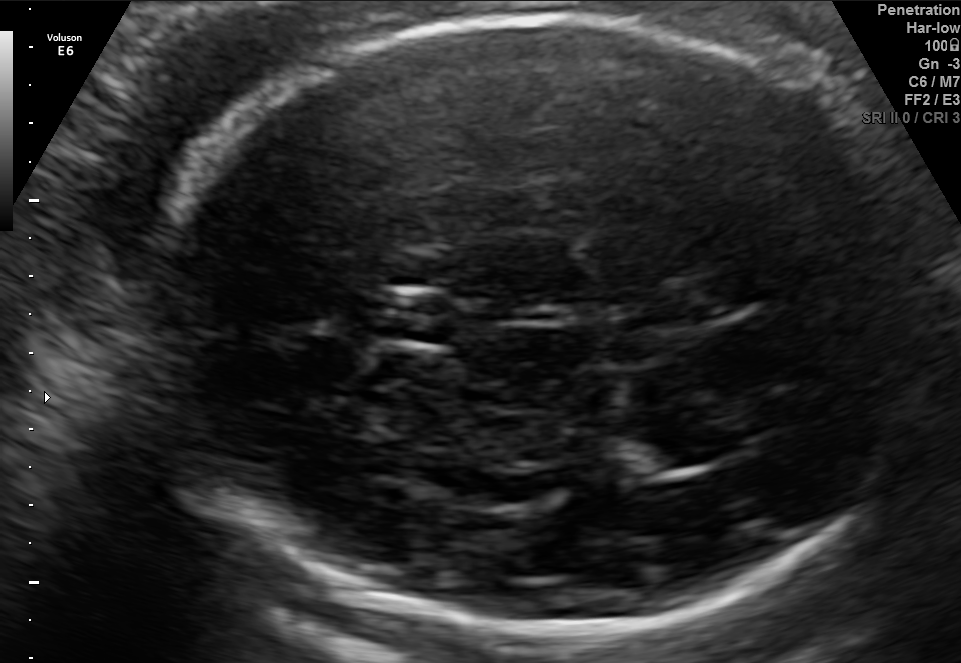
In this fetal brain, trans-thalamic plane, give bounding boxes for the head outline, cavum septum pellucidum (CSP), and lateral ventricle (LV), where visible.

Head: [137,20,940,631]
CSP: [369,289,461,346]
Lateral ventricle: [612,418,731,482]